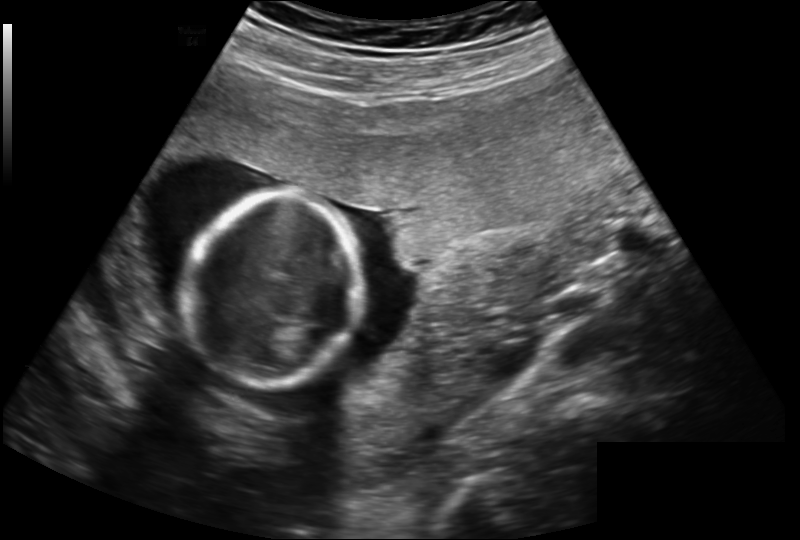
Fetal head ultrasound. Image width: 161.5 mm. Where is the fetal head?

Head bounding box: [188,193,364,388]